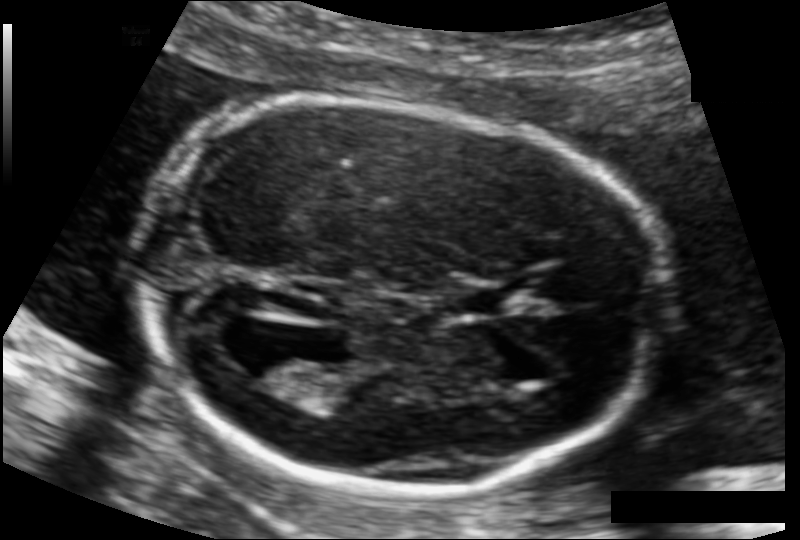
Fetal head ultrasound. Image width: 85.7 mm. Locate the lateral ventricle.

Lateral ventricle: [226,337,308,402]